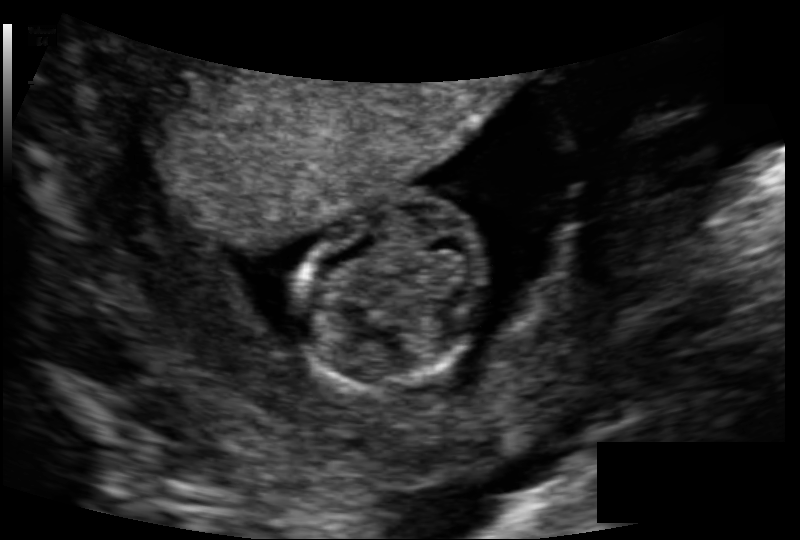
Measure the fetal head circumference shown in this ultrasound image. Image width: 94.2 mm.

Head circumference: 75.8 mm.